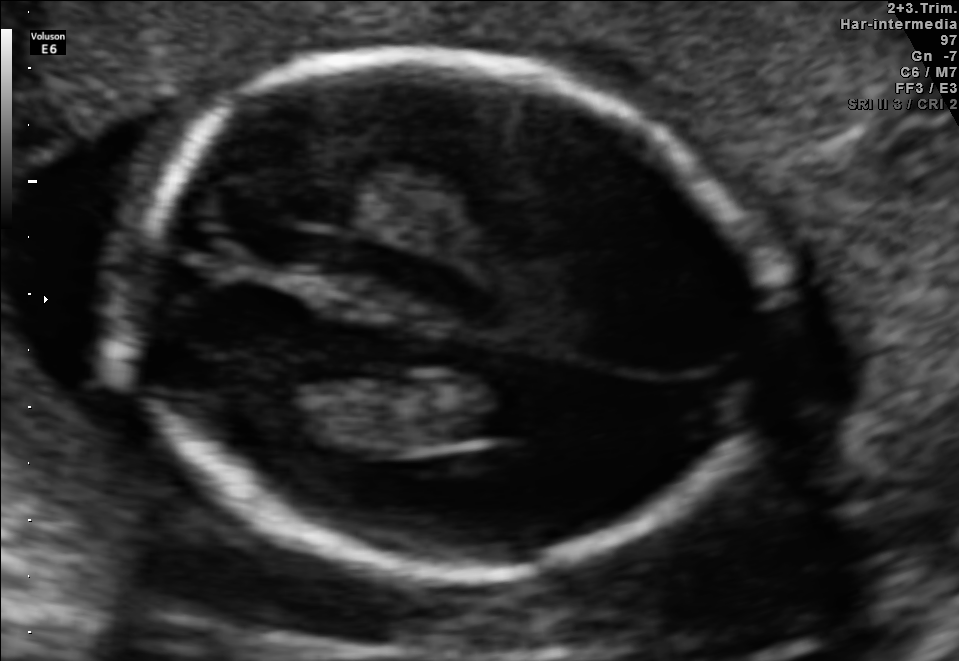
Classify this ultrasound image as one of these — fetal abdomen, fetal brain, fetal femur, fetal thorax, maternal cervix, or other. If it's fetal brain and one of the three standard brain planes (trans-thalamic, trans-cerebellum, trans-ventricular), name which.

Fetal brain (trans-ventricular plane)